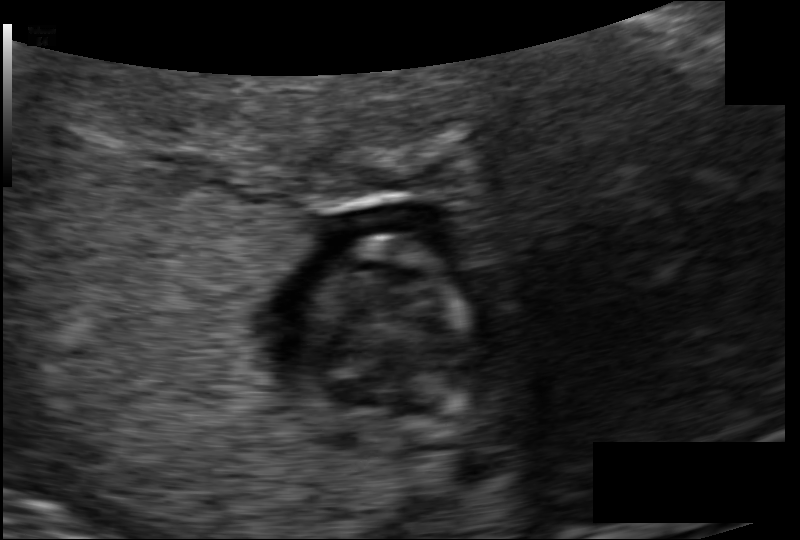
Estimate the fetal head circumference from this 2D ultrasound.

Head circumference: 62.5 mm (image width 78.7 mm).